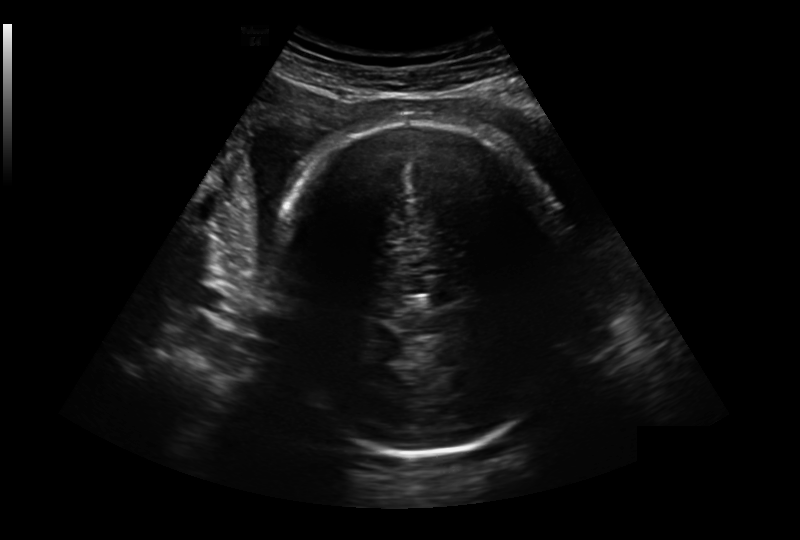
Fetal head ultrasound. Image width: 225.0 mm. Give [x1,y1,x2,y2] bounding boxes for each visible structure among: fetal head, CSP, LV.

Head: [274,122,564,454]